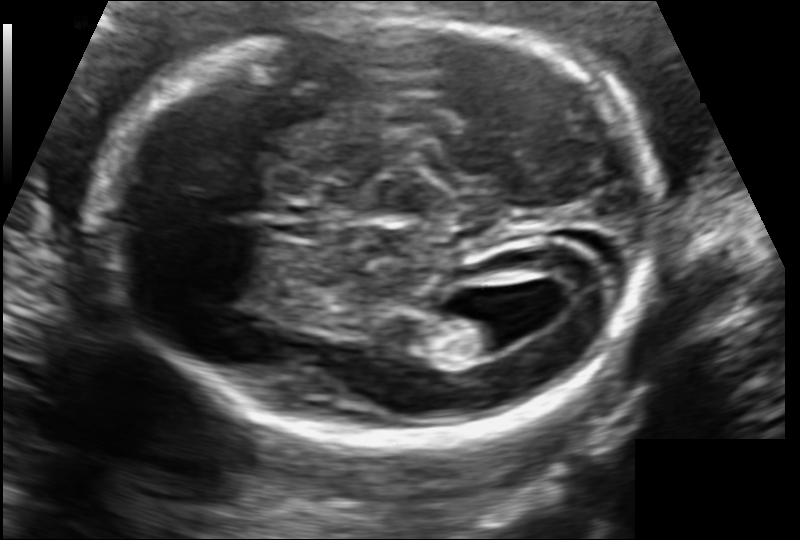
In this fetal head ultrasound, give the bounding box of the fetal head. Image width: 87.0 mm.

[111,20,659,440]